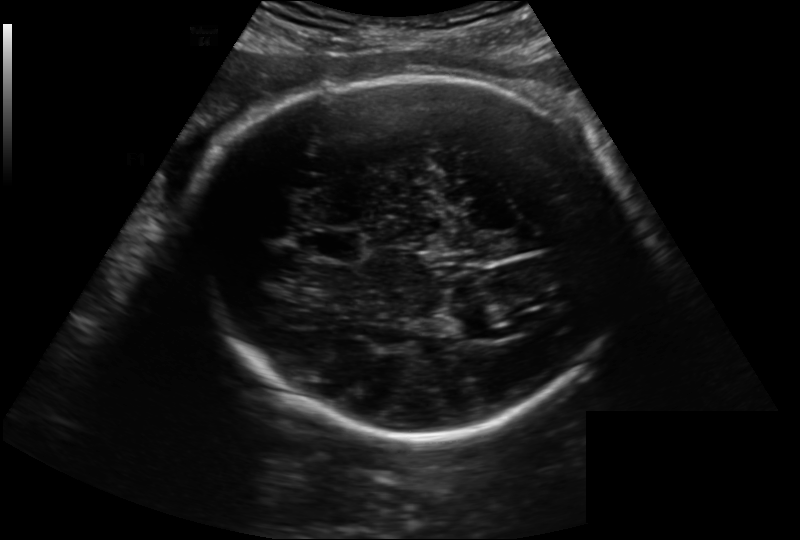
Fetal head ultrasound. Image width: 177.3 mm. Give [x1,y1,x2,y2] bounding boxes for each visible structure among: fetal head, CSP, LV.

Head: [182,76,633,433]
CSP: [304,229,362,263]
Lateral ventricle: [488,313,537,344]